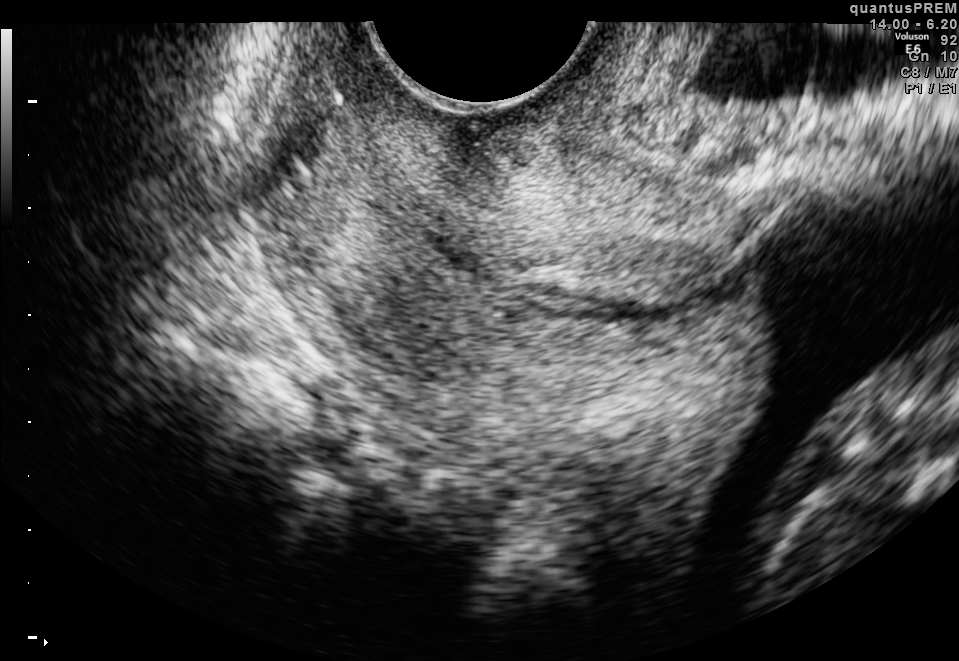
This is a 2D ultrasound frame. Does it show fetal abdomen, fetal brain, fetal femur, fetal thorax, maternal cervix, or other? If it's fetal brain and one of the three standard brain planes (trans-thalamic, trans-cerebellum, trans-ventricular), name which.

Maternal cervix